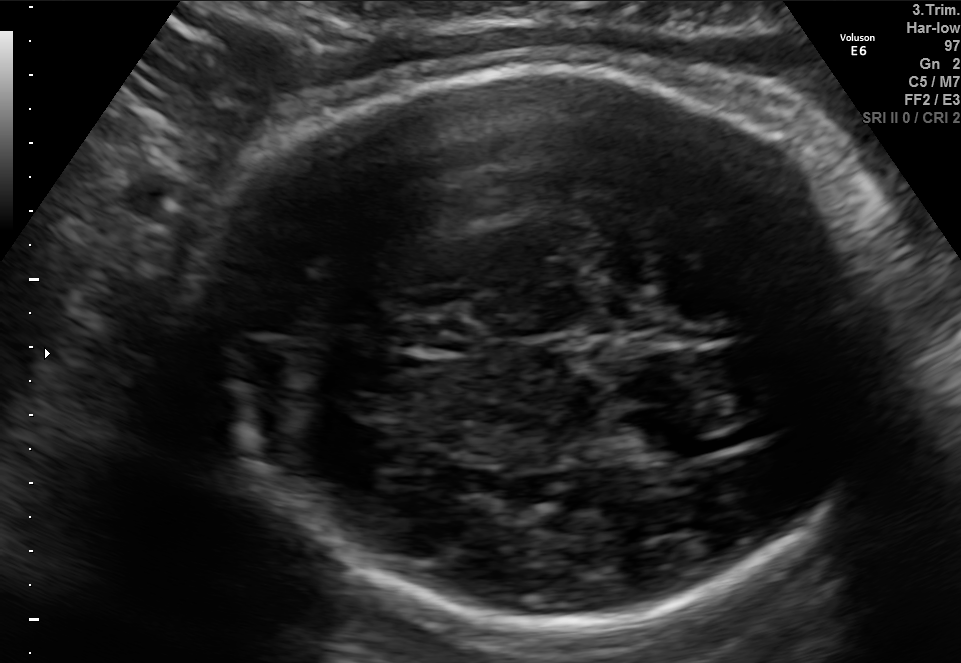
In this fetal brain, trans-thalamic plane, give the bounding box of the lateral ventricle.

[647,430,728,469]